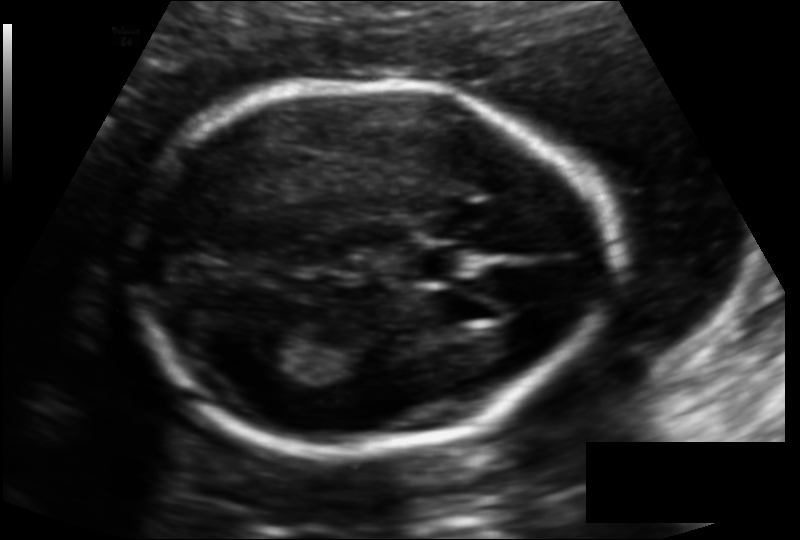
In this fetal head ultrasound, give the bounding box of the cavum septum pellucidum. Image width: 96.8 mm.

[406,242,468,282]